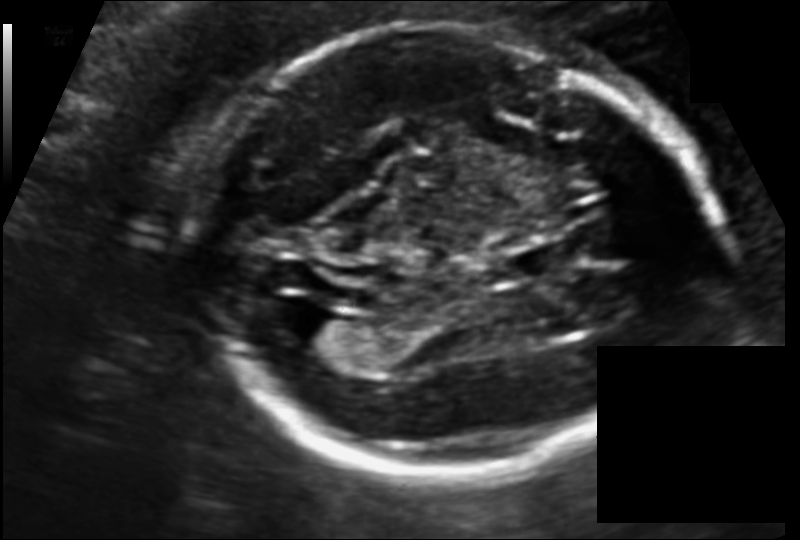
In this fetal head ultrasound, give bounding boxes for the head outline, cavum septum pellucidum (CSP), and lateral ventricle (LV), where visible. Image width: 94.5 mm.

Head: [192,20,705,475]
CSP: [507,238,576,285]
Lateral ventricle: [284,302,357,362]